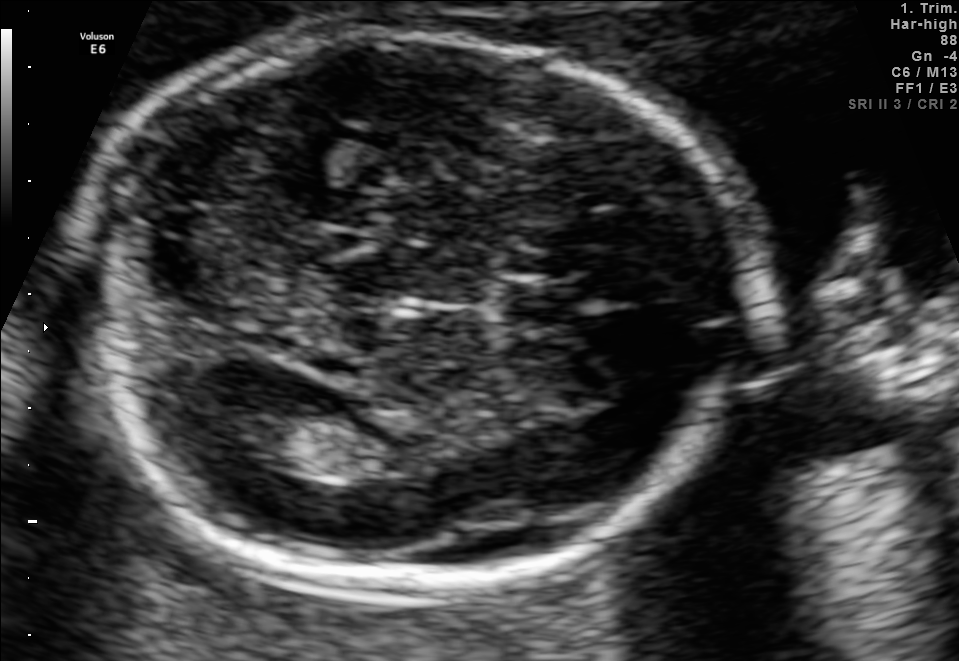
Fetal brain, trans-ventricular plane. Locate the cavum septum pellucidum.

CSP: [508,285,595,324]